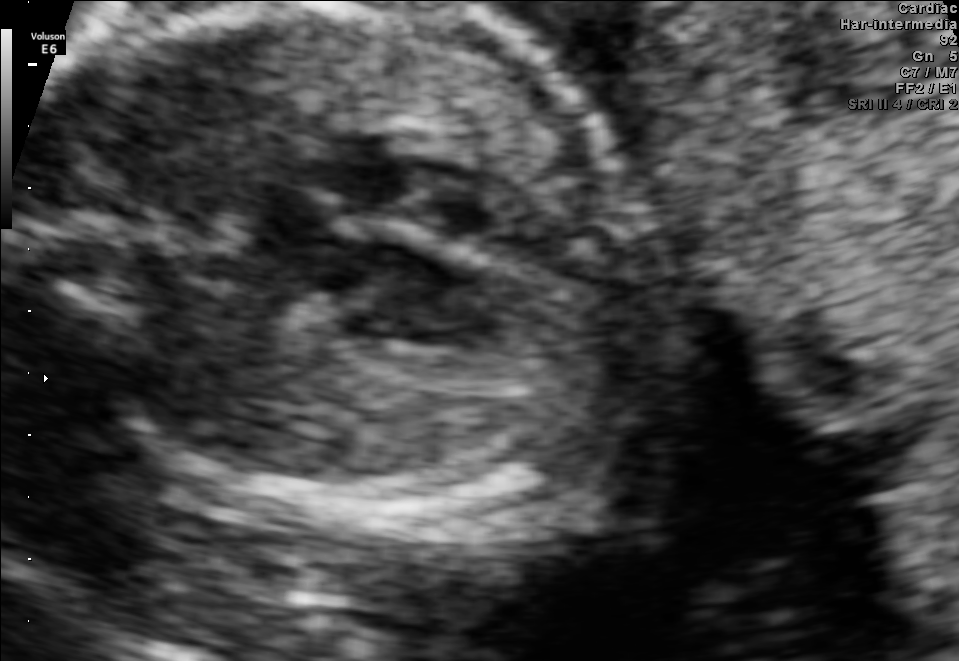
Identify the standard plane in this ultrasound image: fetal abdomen, fetal brain, fetal femur, fetal thorax, maternal cervix, or other. If it's fetal brain and one of the three standard brain planes (trans-thalamic, trans-cerebellum, trans-ventricular), name which.

Fetal thorax